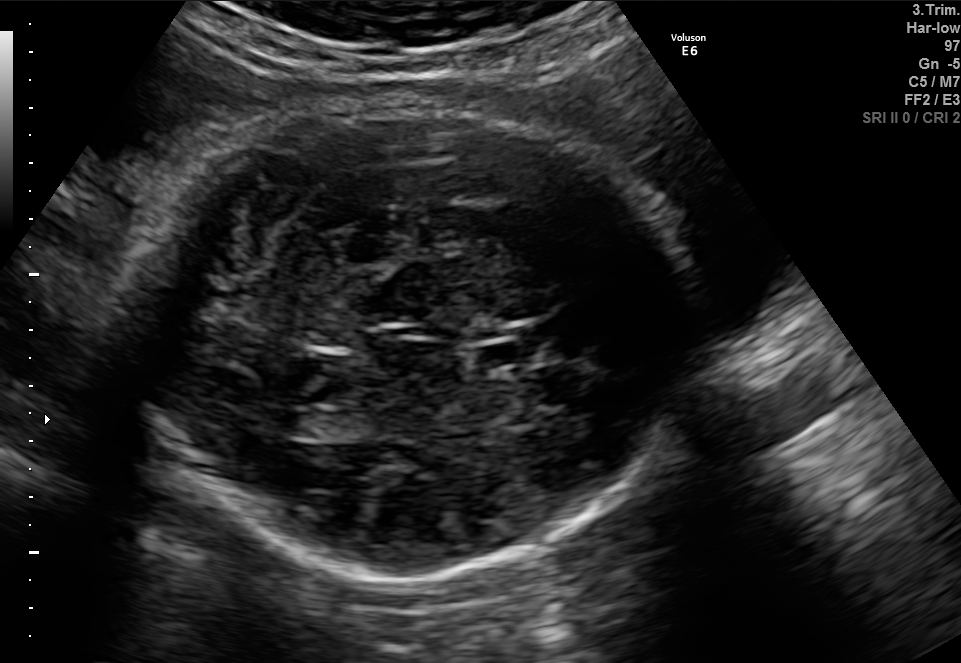
In this fetal brain, trans-ventricular plane, give the bounding box of the cavum septum pellucidum.

[469,339,526,374]